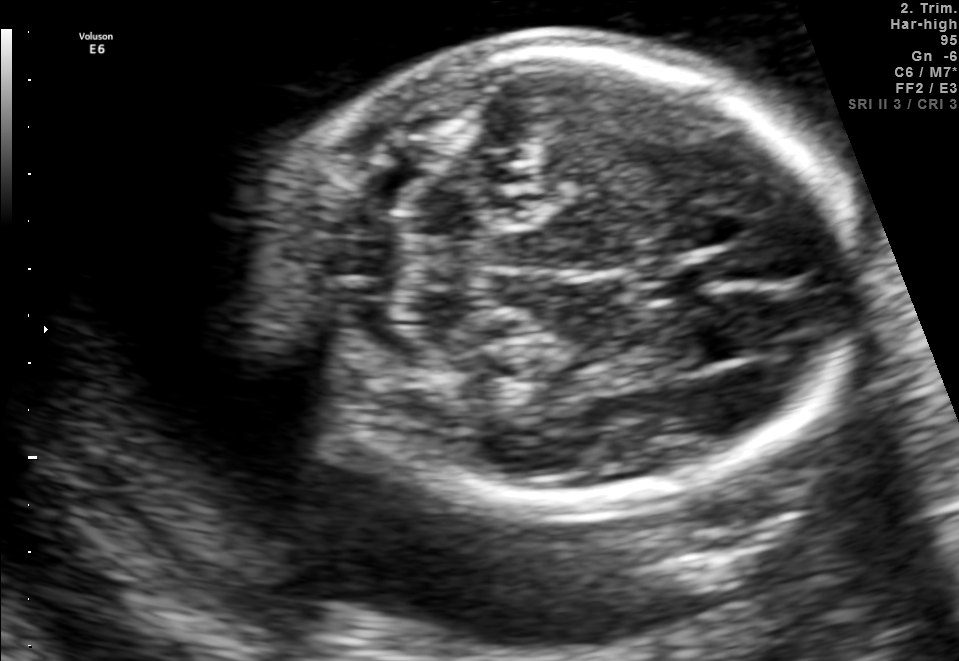
In this fetal brain, trans-cerebellum plane, give the bounding box of the cavum septum pellucidum.

[636,247,723,306]